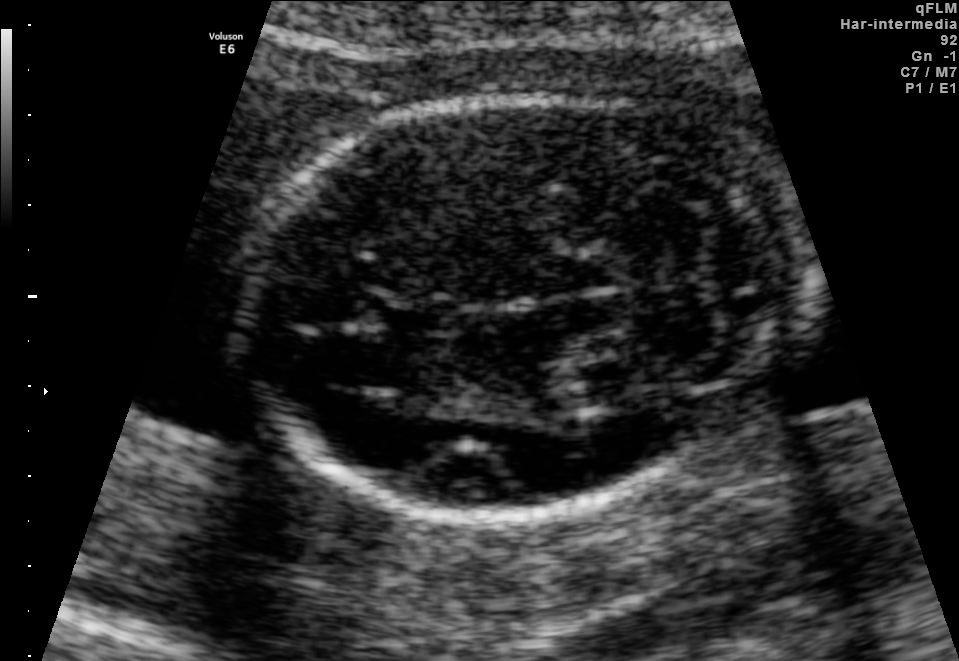
Fetal brain, trans-cerebellum plane. Locate the cavum septum pellucidum.

CSP: [365,295,448,337]